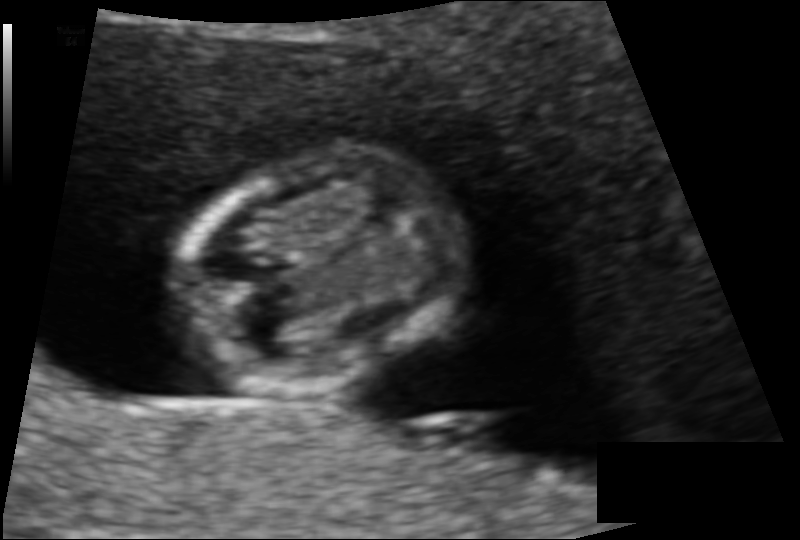
From this fetal ultrasound, estimate the head circumference (image width 68.5 mm).

Head circumference: 74.0 mm.